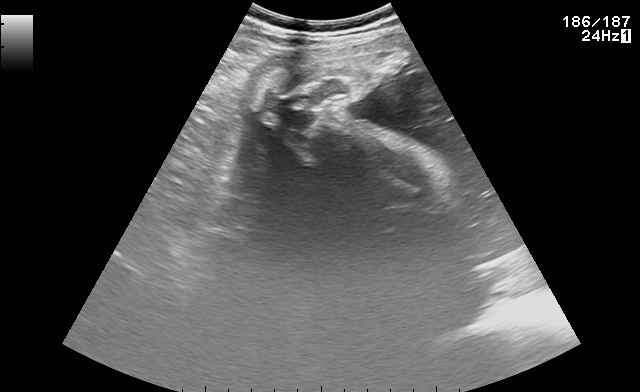
Which standard ultrasound plane is shown: fetal abdomen, fetal brain, fetal femur, fetal thorax, maternal cervix, or other? If it's fetal brain and one of the three standard brain planes (trans-thalamic, trans-cerebellum, trans-ventricular), name which.

Other